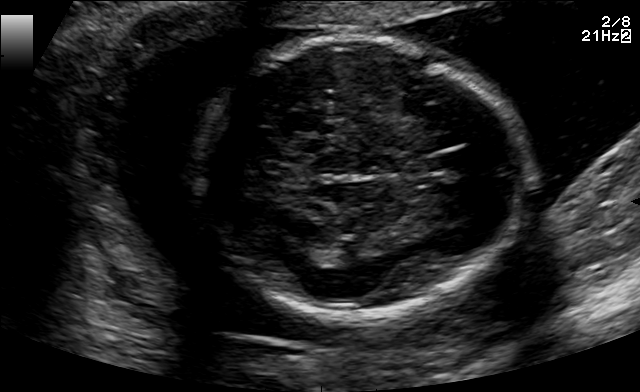
This is a 2D ultrasound frame. Does it show fetal abdomen, fetal brain, fetal femur, fetal thorax, maternal cervix, or other? If it's fetal brain and one of the three standard brain planes (trans-thalamic, trans-cerebellum, trans-ventricular), name which.

Fetal brain (trans-thalamic plane)